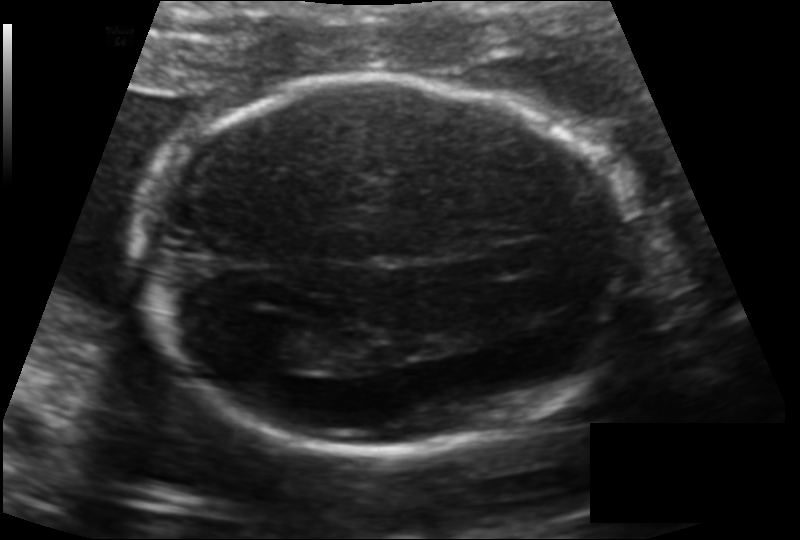
Measure the fetal head circumference shown in this ultrasound image. Image width: 107.0 mm.

Head circumference: 192.5 mm.